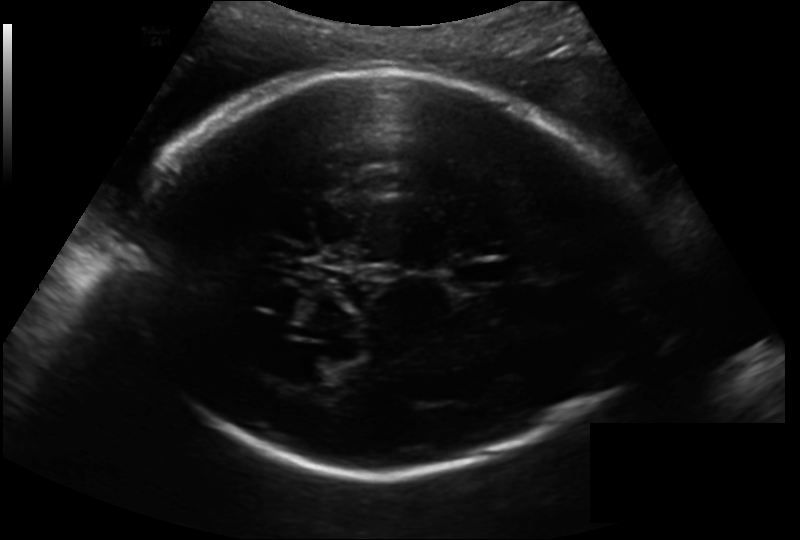
Fetal head ultrasound. Image width: 154.5 mm. Where is the lateral ventricle?

Lateral ventricle bounding box: [284,355,340,385]